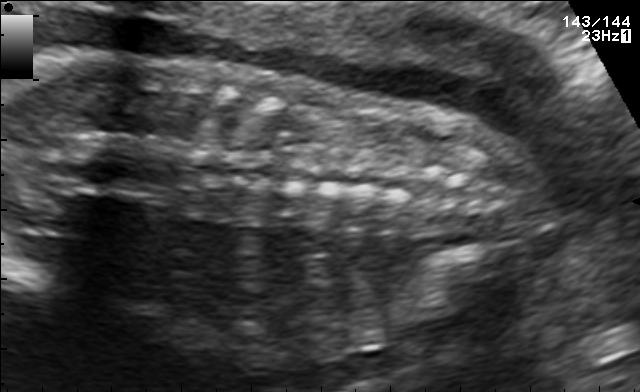
This is a 2D ultrasound frame. Does it show fetal abdomen, fetal brain, fetal femur, fetal thorax, maternal cervix, or other? If it's fetal brain and one of the three standard brain planes (trans-thalamic, trans-cerebellum, trans-ventricular), name which.

Other